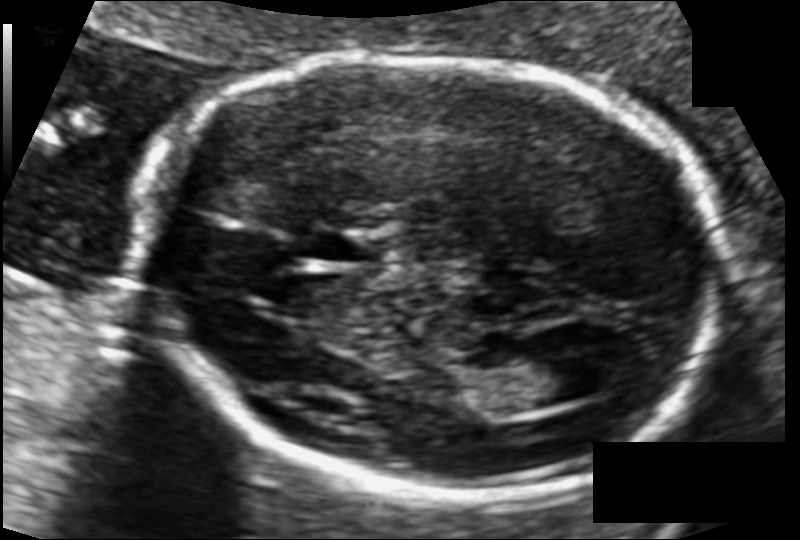
Estimate the fetal head circumference from this 2D ultrasound. Image width: 81.0 mm.

Head circumference: 172.0 mm.